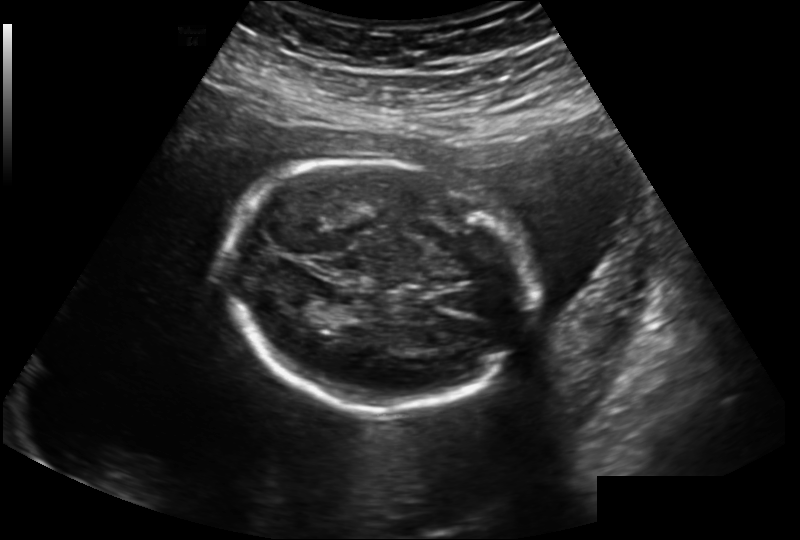
What is the fetal head circumference? Image width is 161.6 mm.

185.6 mm